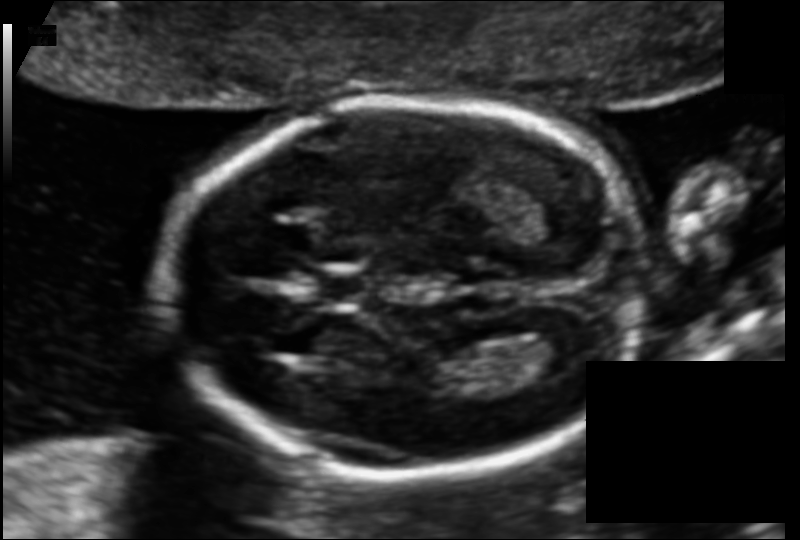
Estimate the fetal head circumference from this 2D ultrasound. Image width: 87.9 mm.

Head circumference: 154.4 mm.